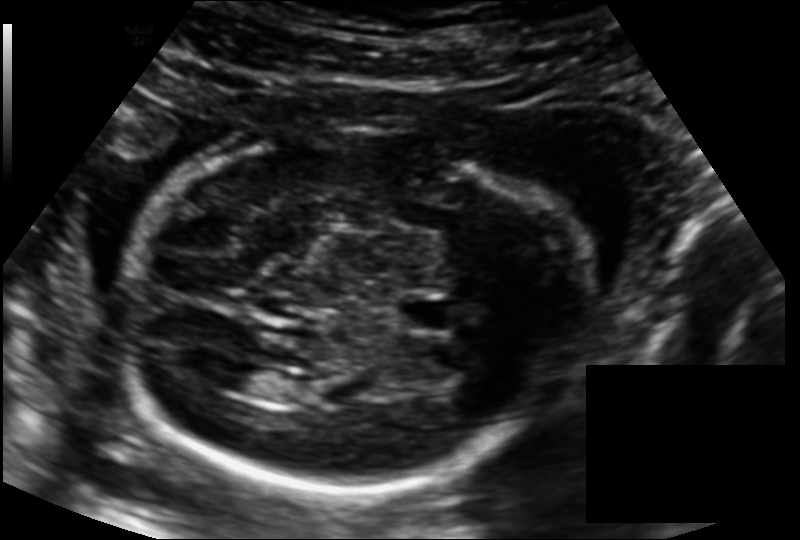
Fetal head ultrasound. Image width: 111.3 mm. Where is the lateral ventricle?

Lateral ventricle bounding box: [215,360,271,398]